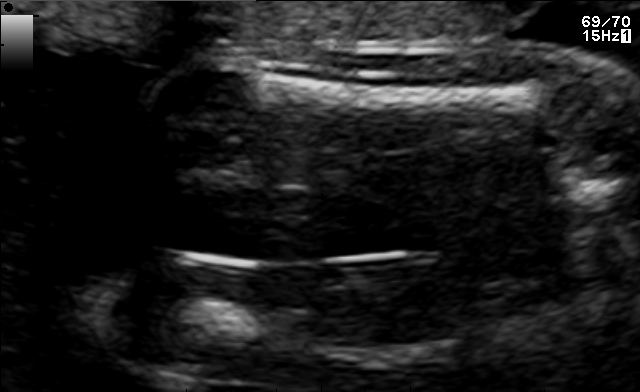
This is a 2D ultrasound frame. Does it show fetal abdomen, fetal brain, fetal femur, fetal thorax, maternal cervix, or other? If it's fetal brain and one of the three standard brain planes (trans-thalamic, trans-cerebellum, trans-ventricular), name which.

Fetal femur